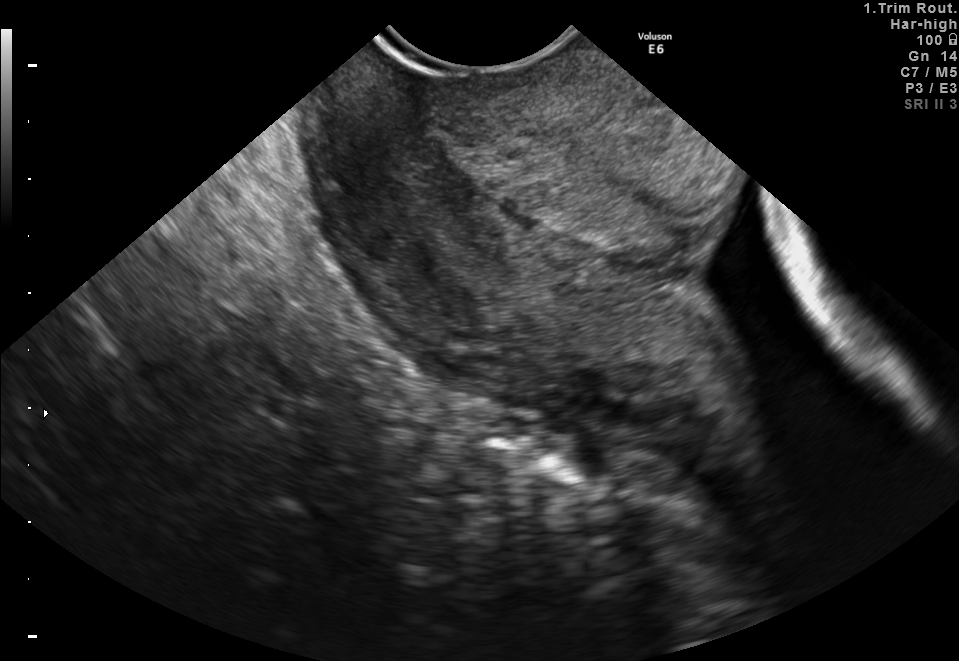
This is a 2D ultrasound frame. Does it show fetal abdomen, fetal brain, fetal femur, fetal thorax, maternal cervix, or other? If it's fetal brain and one of the three standard brain planes (trans-thalamic, trans-cerebellum, trans-ventricular), name which.

Maternal cervix